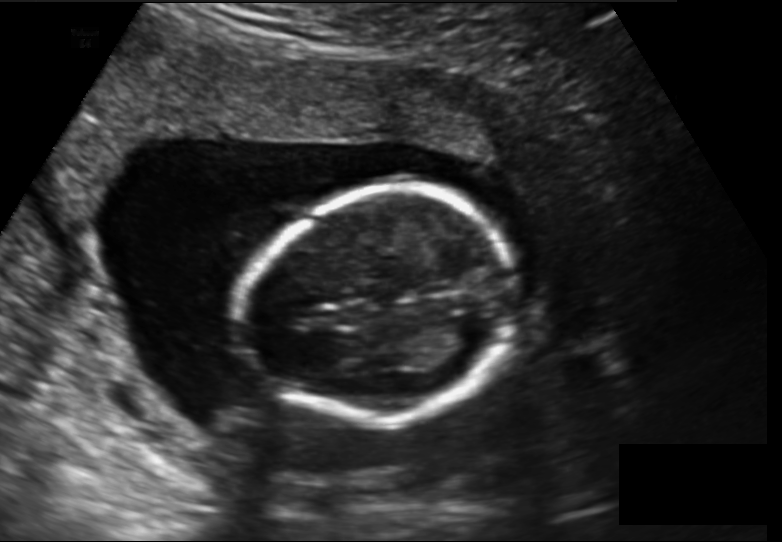
Estimate the fetal head circumference from this 2D ultrasound.

Head circumference: 131.1 mm (image width 122.9 mm).